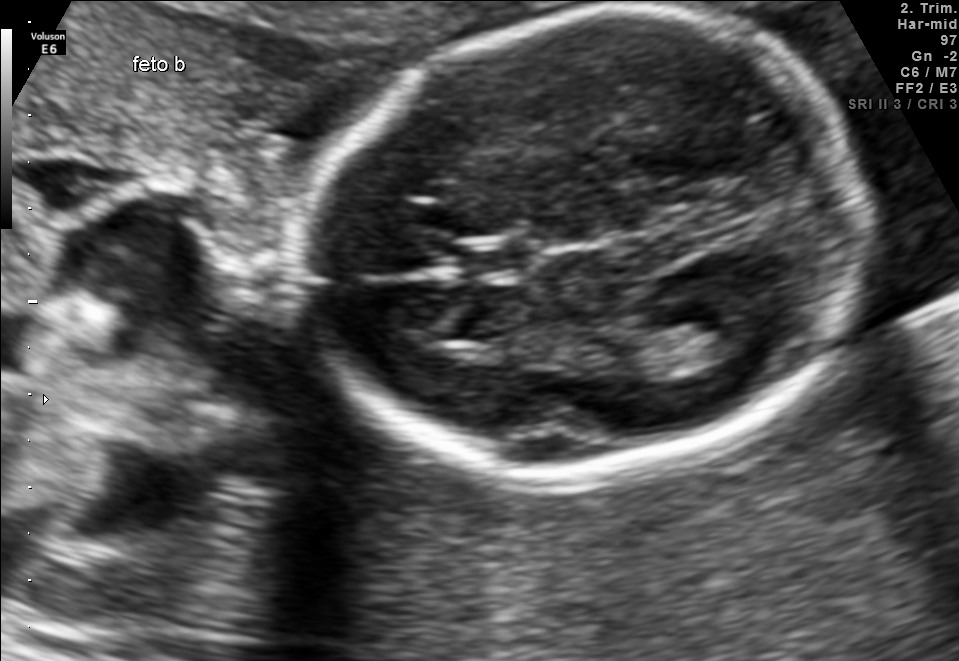
In this fetal brain, trans-thalamic plane, give the bounding box of the fetal head.

[302,16,861,475]